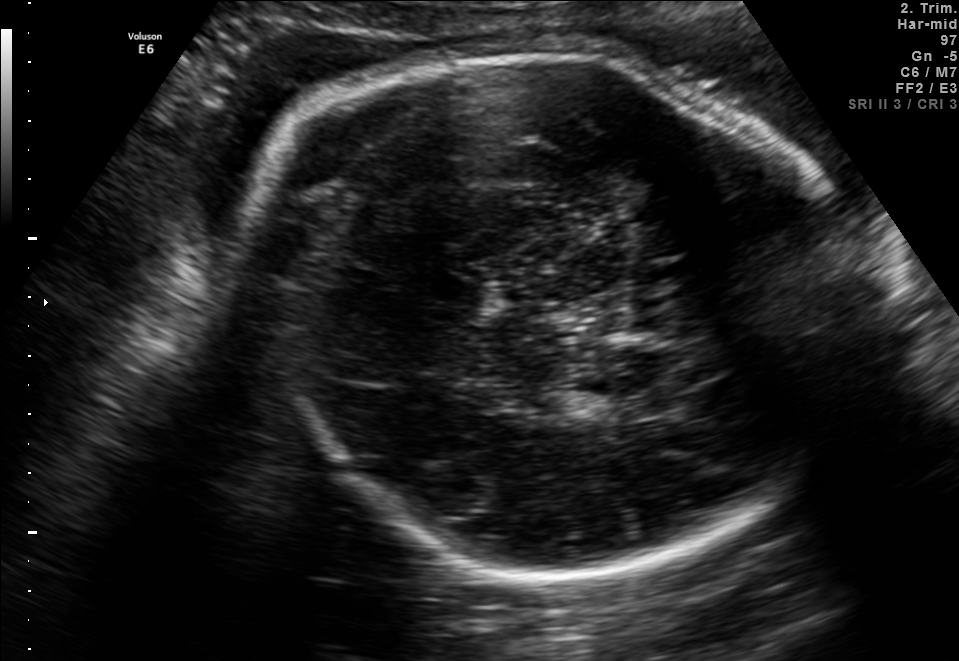
In this fetal brain, trans-thalamic plane, give bounding boxes for the head outline, cavum septum pellucidum (CSP), and lateral ventricle (LV), where visible.

Head: [247,45,830,576]